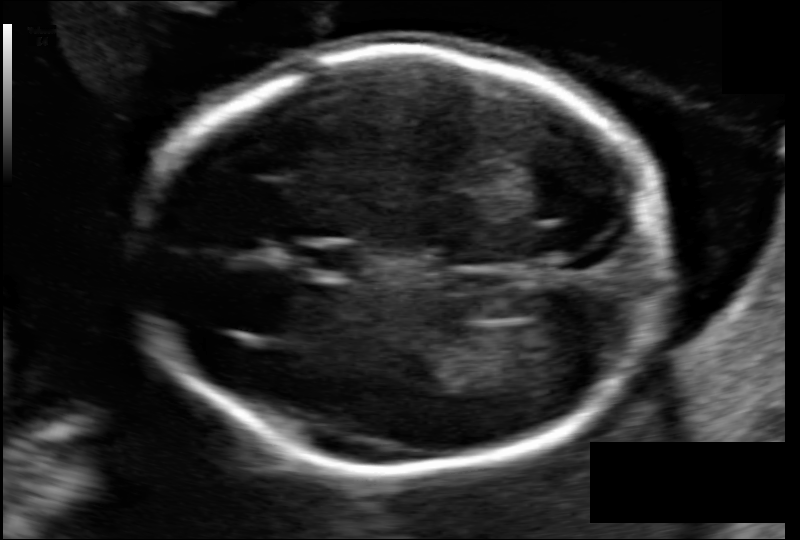
Fetal head ultrasound. Image width: 82.2 mm. Locate the fetal head.

Head: [144,48,666,472]